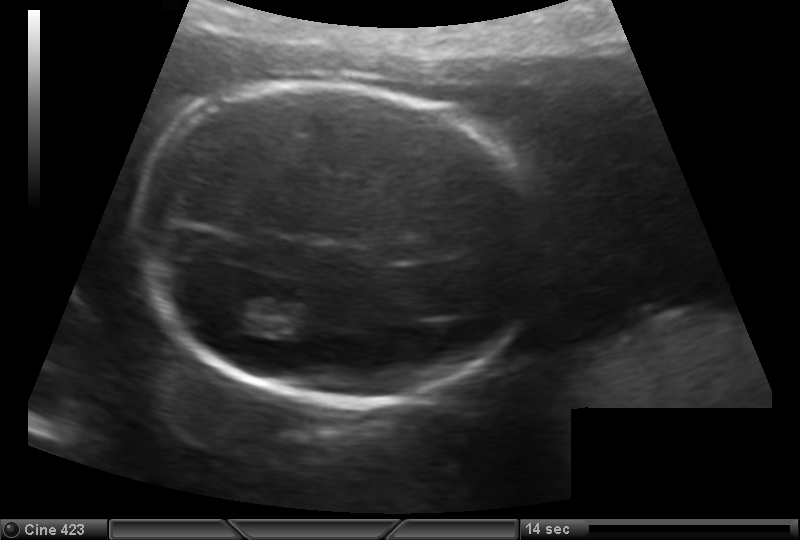
Fetal head ultrasound. Image width: 117.9 mm. Give [x1,y1,x2,y2] bounding boxes for each visible structure among: fetal head, CSP, LV.

Head: [128,82,535,403]
Lateral ventricle: [216,290,274,334]